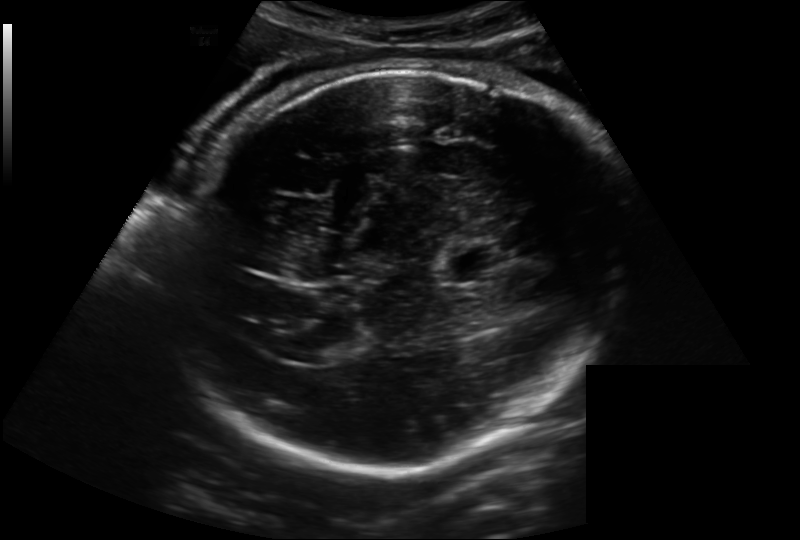
Fetal head ultrasound. Image width: 177.2 mm. Where is the lateral ventricle?

Lateral ventricle bounding box: [293,339,336,365]